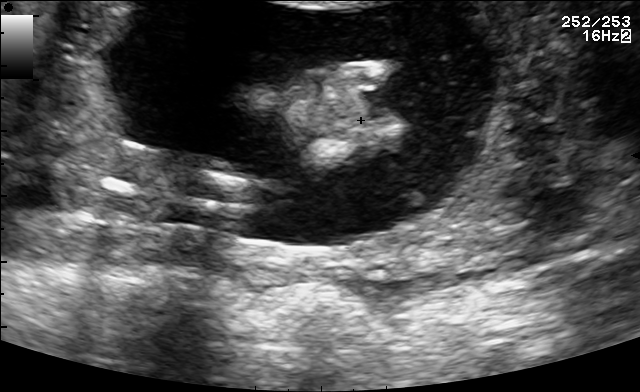
Classify this ultrasound image as one of these — fetal abdomen, fetal brain, fetal femur, fetal thorax, maternal cervix, or other. If it's fetal brain and one of the three standard brain planes (trans-thalamic, trans-cerebellum, trans-ventricular), name which.

Other